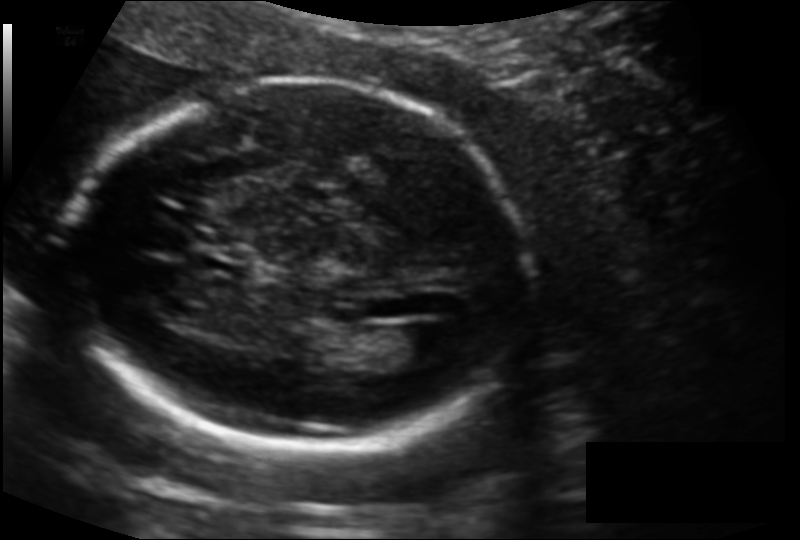
From this fetal ultrasound, estimate the head circumference (image width 101.6 mm).

Head circumference: 168.7 mm.